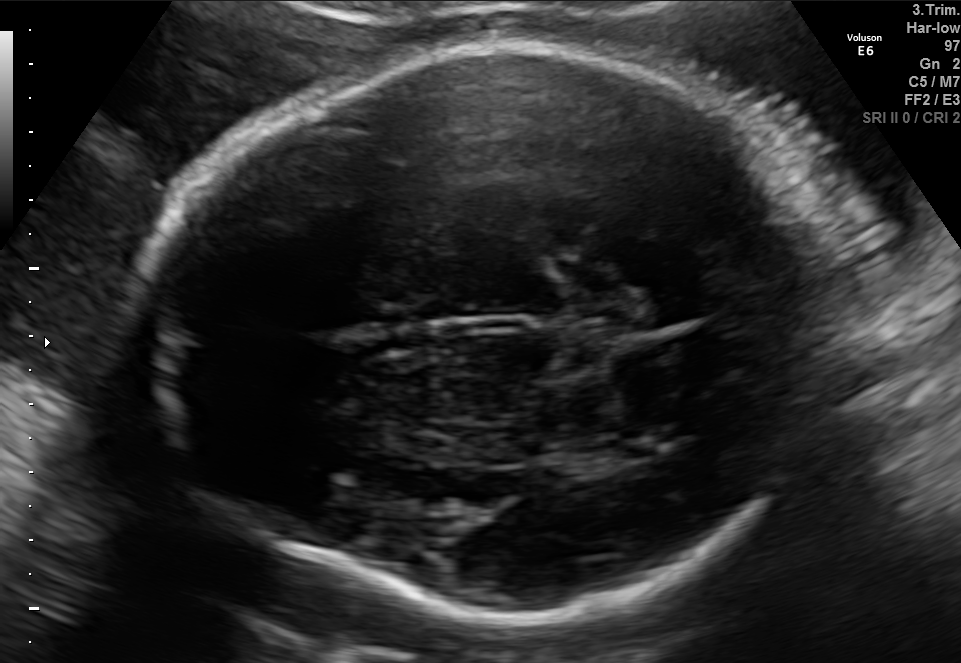
Fetal brain, trans-thalamic plane. Where is the fetal head?

Head bounding box: [137,42,852,621]